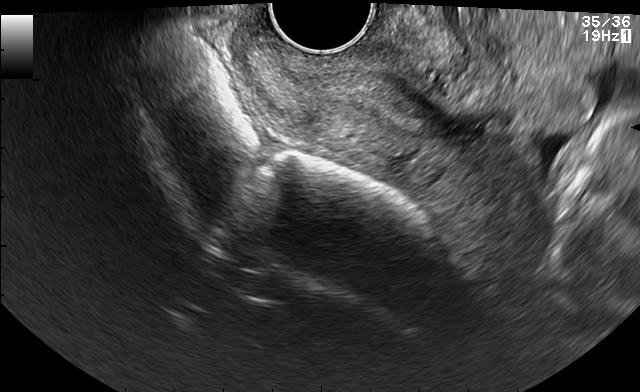
Which standard ultrasound plane is shown: fetal abdomen, fetal brain, fetal femur, fetal thorax, maternal cervix, or other? If it's fetal brain and one of the three standard brain planes (trans-thalamic, trans-cerebellum, trans-ventricular), name which.

Maternal cervix